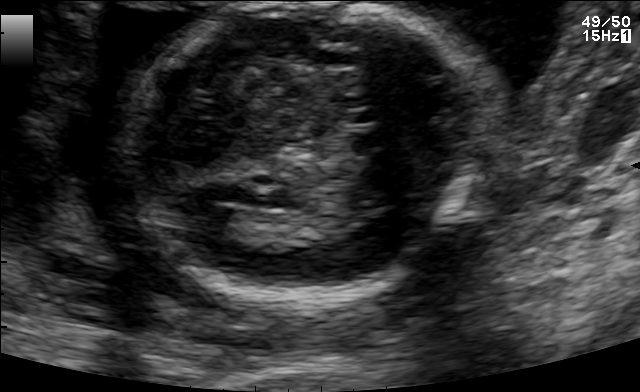
In this fetal brain, trans-thalamic plane, give the bounding box of the lateral ventricle.

[195,203,257,245]